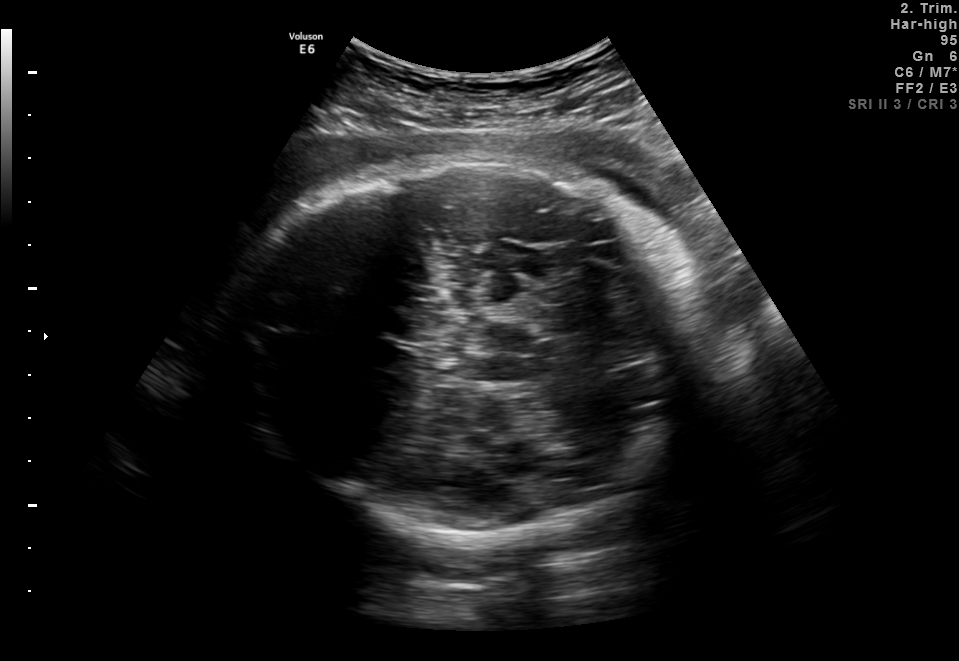
Classify this ultrasound image as one of these — fetal abdomen, fetal brain, fetal femur, fetal thorax, maternal cervix, or other. If it's fetal brain and one of the three standard brain planes (trans-thalamic, trans-cerebellum, trans-ventricular), name which.

Fetal brain (trans-thalamic plane)